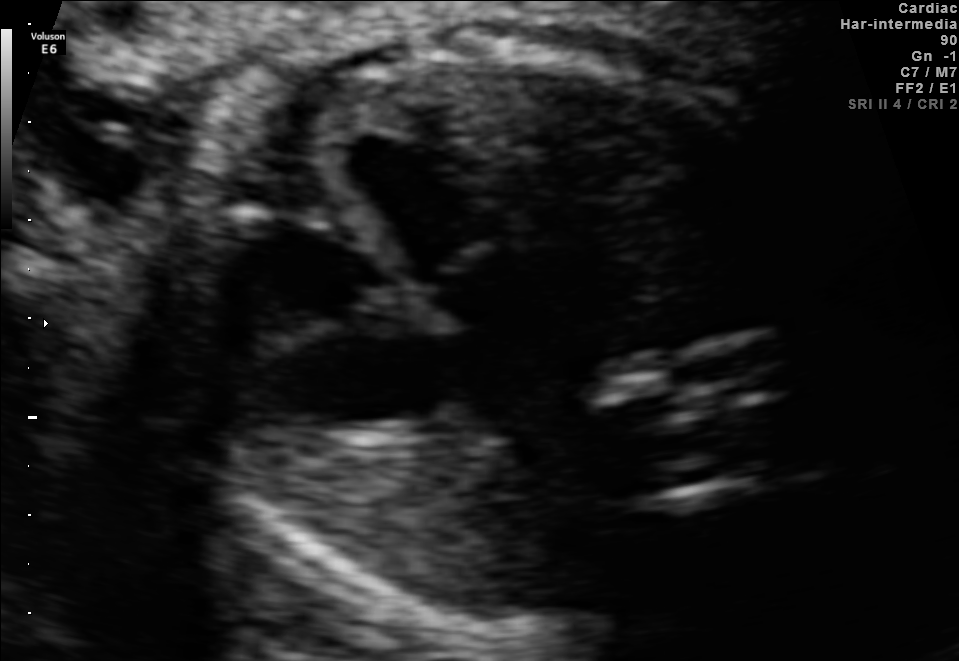
This is a 2D ultrasound frame. Does it show fetal abdomen, fetal brain, fetal femur, fetal thorax, maternal cervix, or other? If it's fetal brain and one of the three standard brain planes (trans-thalamic, trans-cerebellum, trans-ventricular), name which.

Fetal thorax